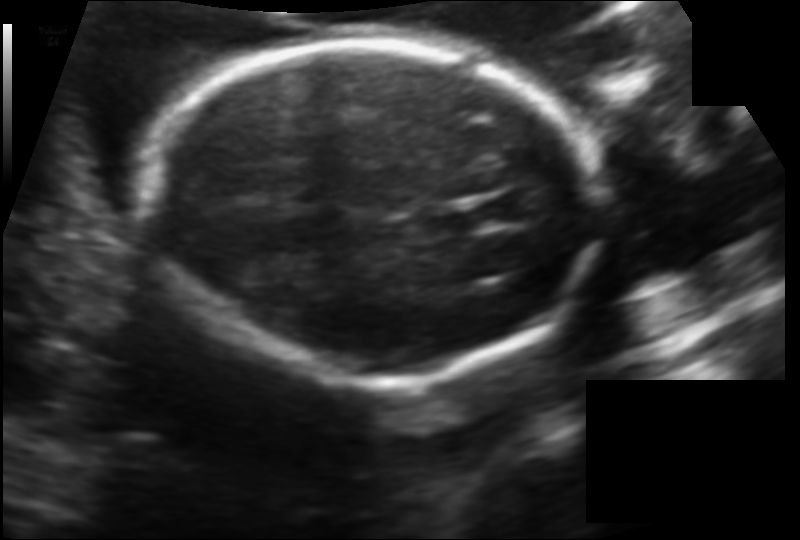
Fetal head ultrasound. Image width: 108.5 mm. Locate the fetal head and, if visible, the cavum septum pellucidum (CSP) and lateral ventricle (LV). Give bounding boxes as [x1,y1,x2,y2].

Head: [148,41,589,383]